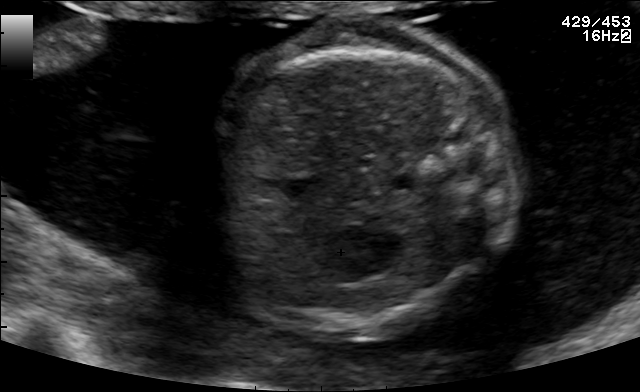
Identify the standard plane in this ultrasound image: fetal abdomen, fetal brain, fetal femur, fetal thorax, maternal cervix, or other. If it's fetal brain and one of the three standard brain planes (trans-thalamic, trans-cerebellum, trans-ventricular), name which.

Other